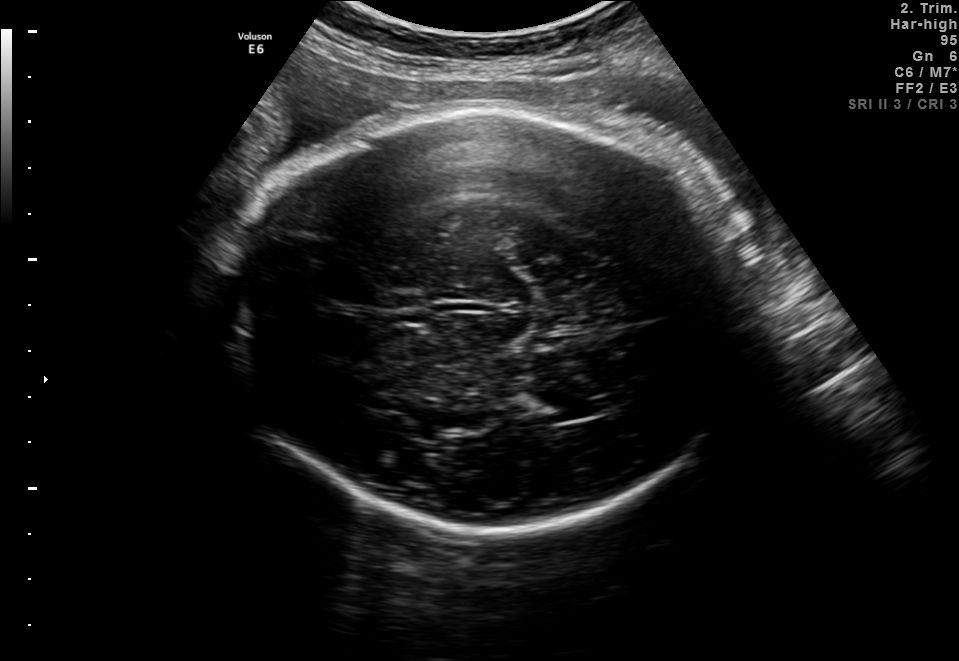
Fetal brain, trans-thalamic plane. Locate the fetal head.

Head: [232,106,751,527]